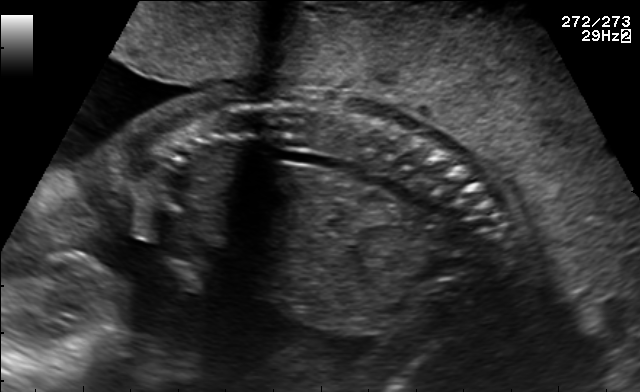
Identify the standard plane in this ultrasound image: fetal abdomen, fetal brain, fetal femur, fetal thorax, maternal cervix, or other. If it's fetal brain and one of the three standard brain planes (trans-thalamic, trans-cerebellum, trans-ventricular), name which.

Other